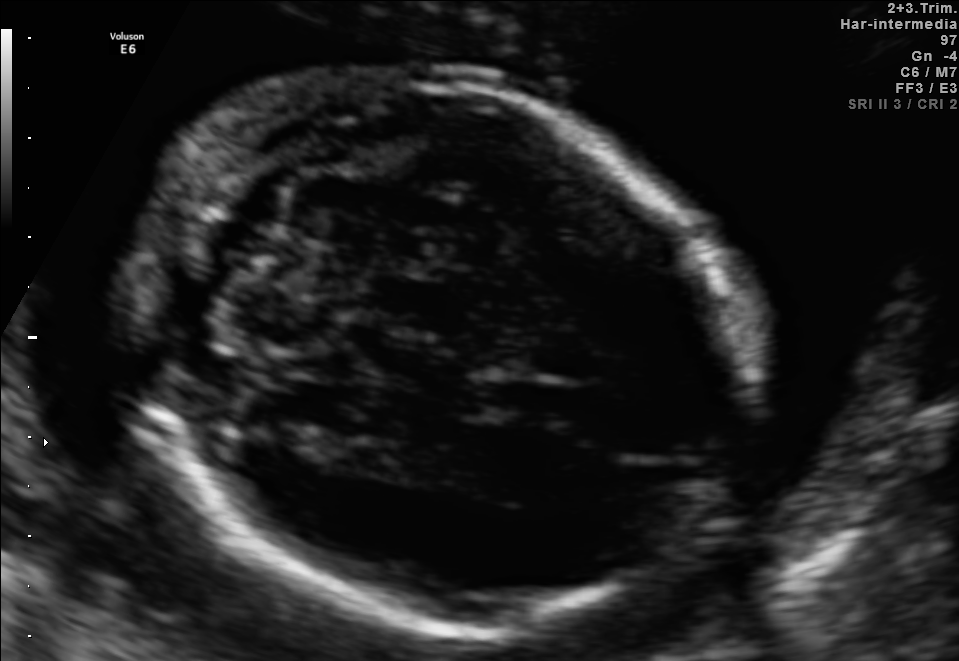
Fetal brain, trans-cerebellum plane. Give [x1,y1,x2,y2] bounding boxes for each visible structure among: fetal head, CSP, LV.

Head: [130,78,741,627]